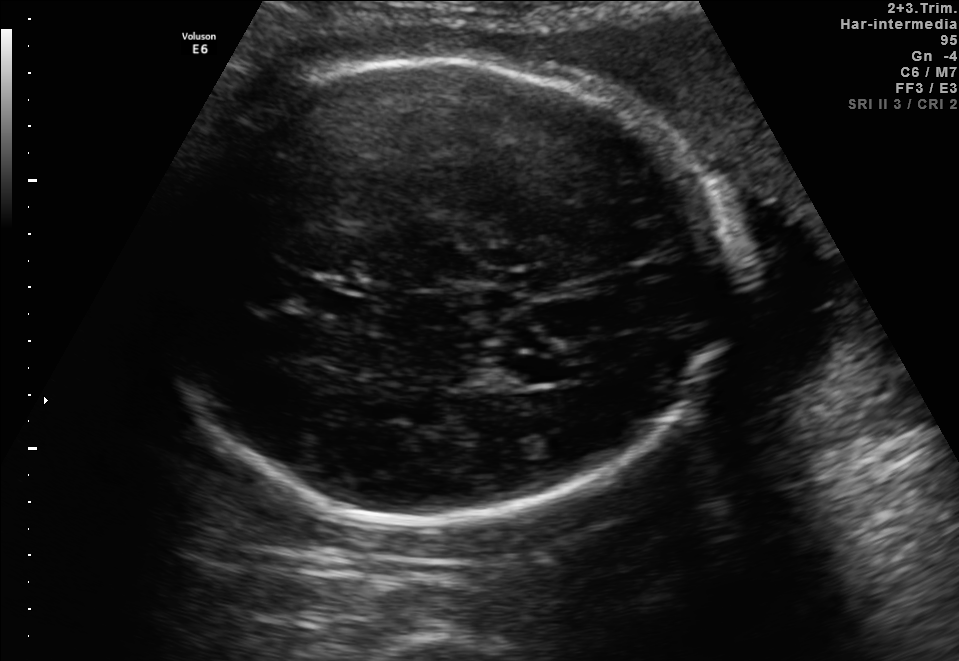
In this fetal brain, trans-thalamic plane, give the bounding box of the fetal head.

[139,61,742,524]